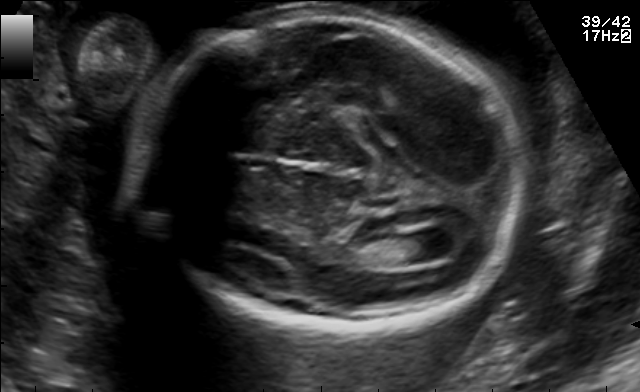
Fetal brain, trans-ventricular plane. Where is the fetal head?

Head bounding box: [128,3,537,334]